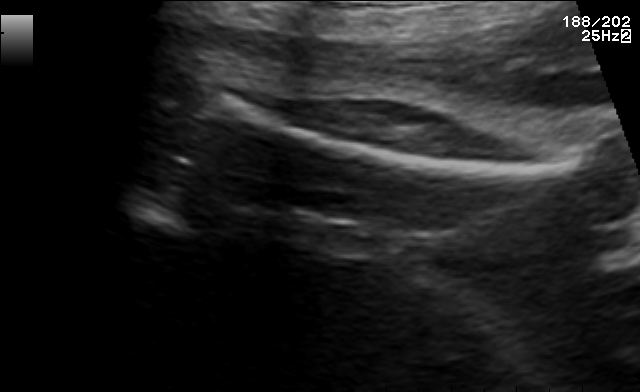
Which standard ultrasound plane is shown: fetal abdomen, fetal brain, fetal femur, fetal thorax, maternal cervix, or other? If it's fetal brain and one of the three standard brain planes (trans-thalamic, trans-cerebellum, trans-ventricular), name which.

Fetal femur